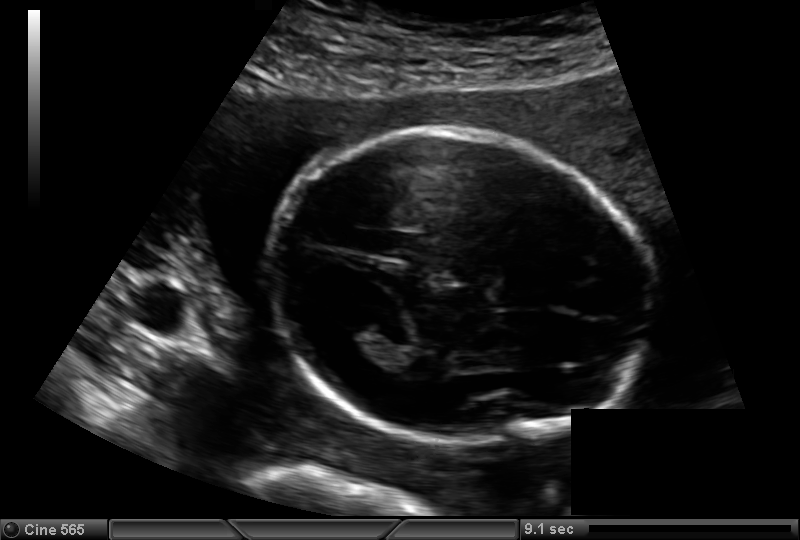
Fetal head ultrasound. Image width: 113.5 mm. Locate the fetal head and, if visible, the cavum septum pellucidum (CSP) and lateral ventricle (LV). Give bounding boxes as [x1,y1,x2,y2].

Head: [270,131,653,450]